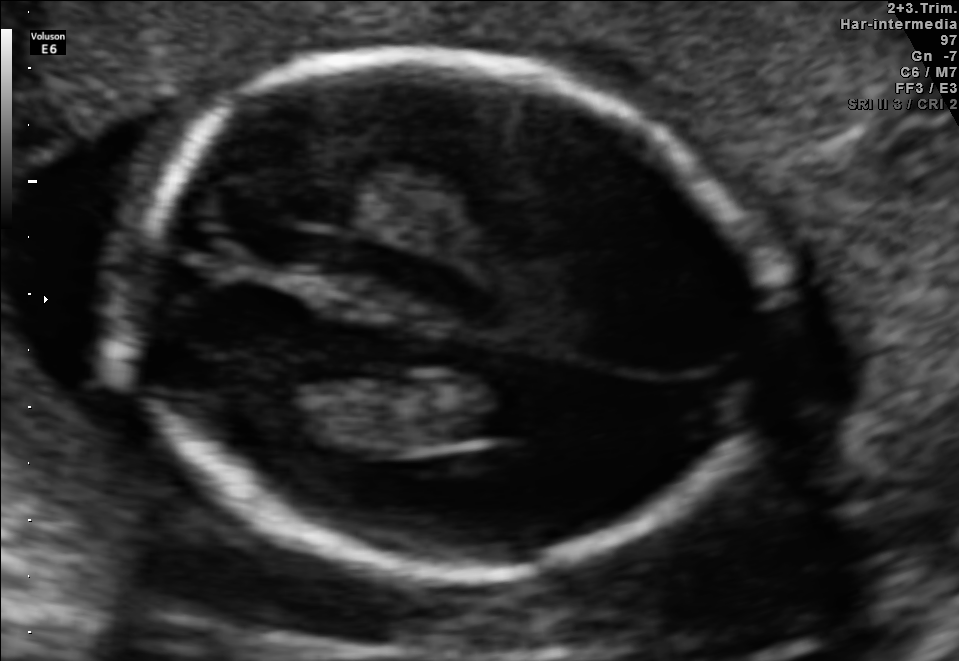
Fetal brain, trans-ventricular plane. Give [x1,y1,x2,y2] bounding boxes for each visible structure among: fetal head, CSP, LV.

Head: [91,42,796,591]